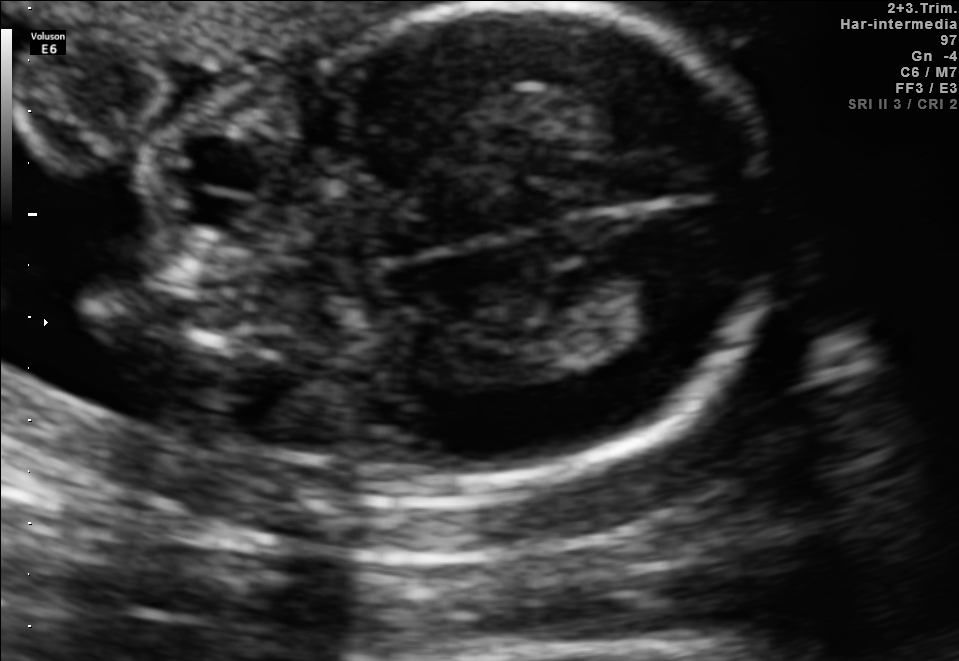
Classify this ultrasound image as one of these — fetal abdomen, fetal brain, fetal femur, fetal thorax, maternal cervix, or other. If it's fetal brain and one of the three standard brain planes (trans-thalamic, trans-cerebellum, trans-ventricular), name which.

Fetal brain